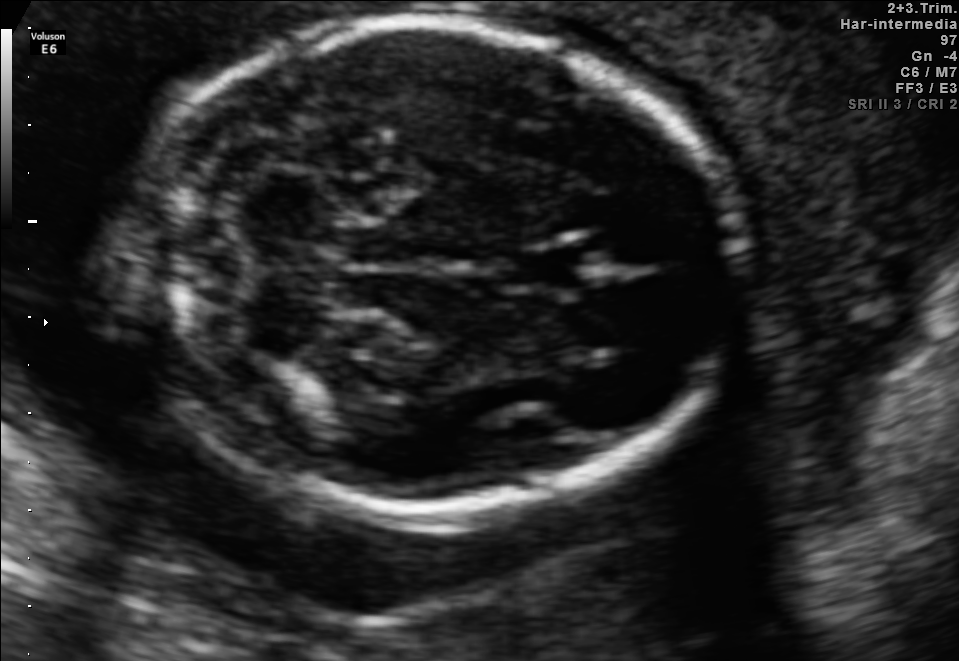
In this fetal brain, trans-cerebellum plane, give the bounding box of the cavum septum pellucidum.

[504,243,590,294]